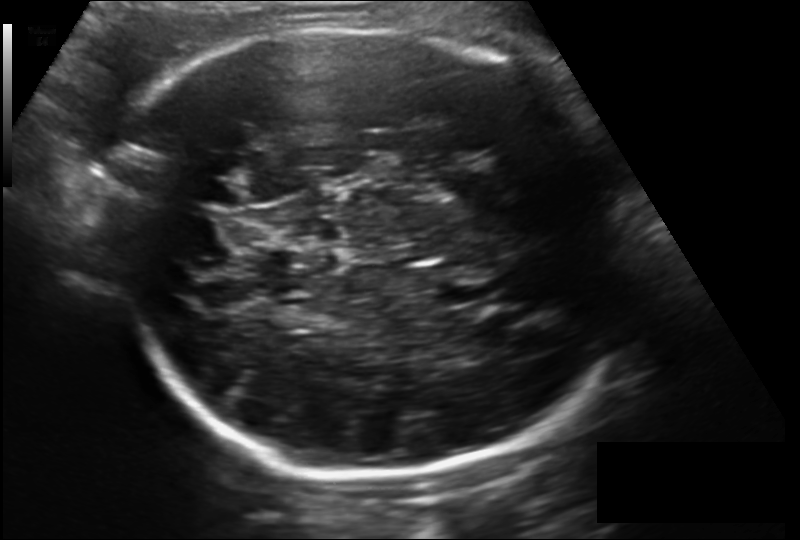
What is the fetal head circumference? Image width is 152.2 mm.

302.8 mm